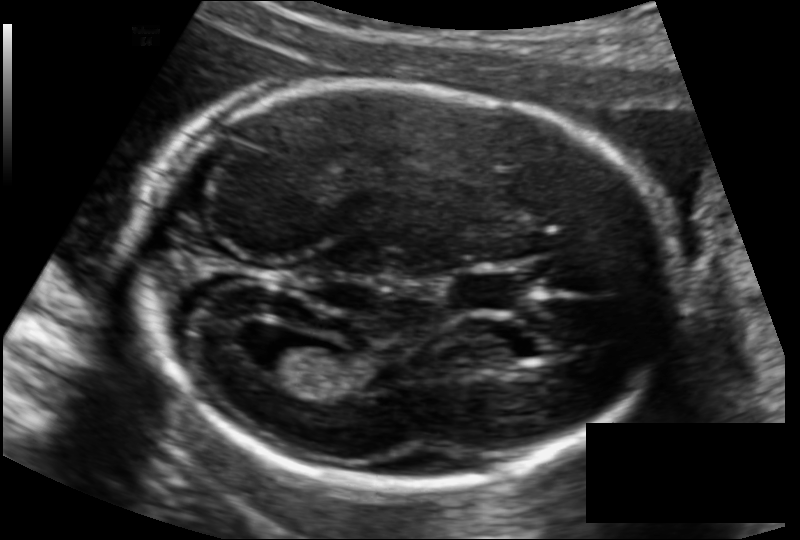
In this fetal head ultrasound, give the bounding box of the cavum septum pellucidum. Image width: 97.7 mm.

[453,273,520,311]